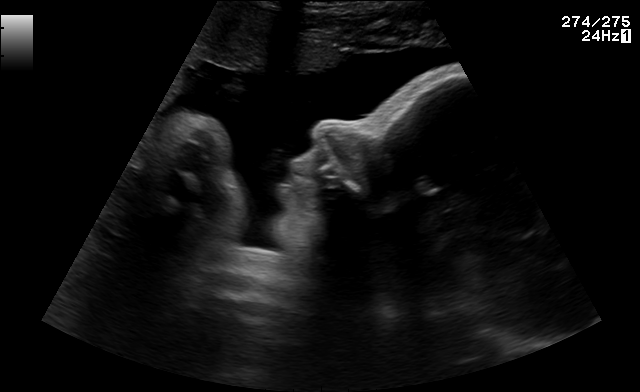
This is a 2D ultrasound frame. Does it show fetal abdomen, fetal brain, fetal femur, fetal thorax, maternal cervix, or other? If it's fetal brain and one of the three standard brain planes (trans-thalamic, trans-cerebellum, trans-ventricular), name which.

Other